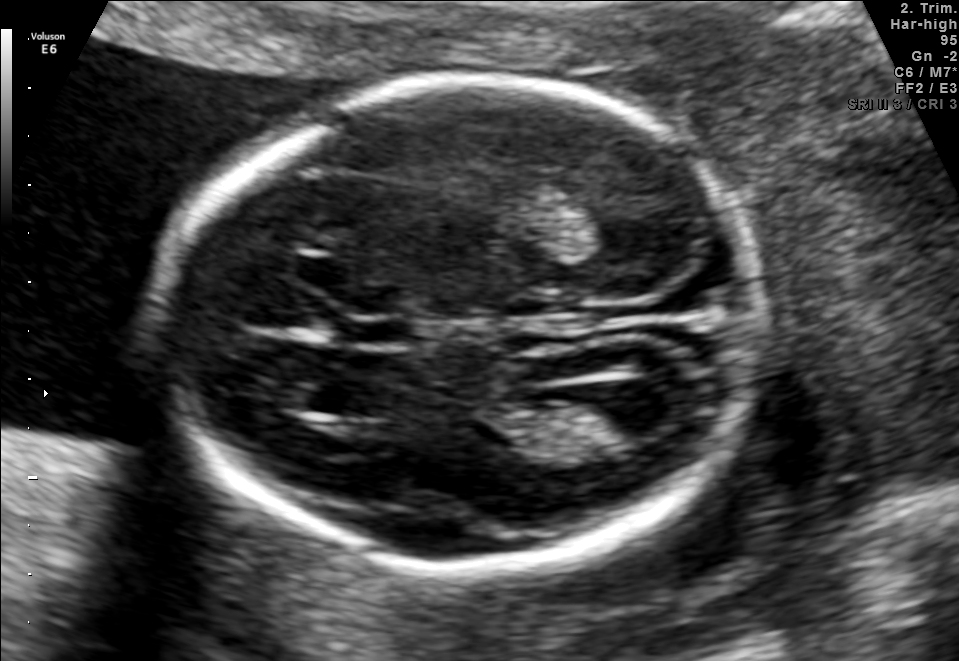
Fetal brain, trans-ventricular plane. Locate the lateral ventricle.

Lateral ventricle: [578,368,686,454]